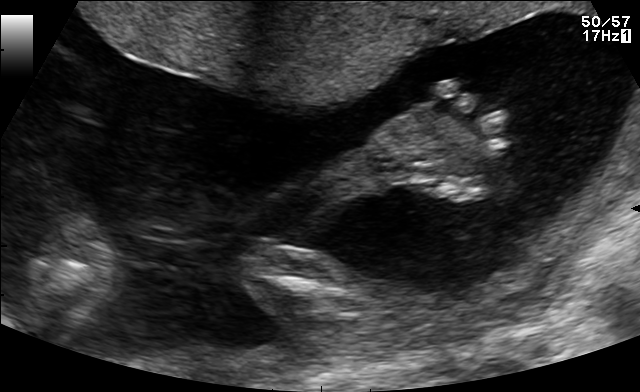
Identify the standard plane in this ultrasound image: fetal abdomen, fetal brain, fetal femur, fetal thorax, maternal cervix, or other. If it's fetal brain and one of the three standard brain planes (trans-thalamic, trans-cerebellum, trans-ventricular), name which.

Other